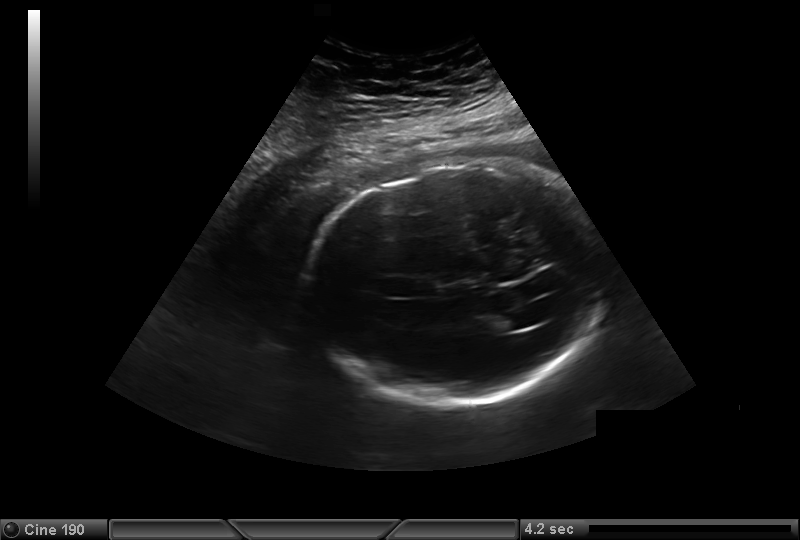
Fetal head ultrasound. Image width: 258.3 mm. Where is the fetal head?

Head bounding box: [306,164,607,405]